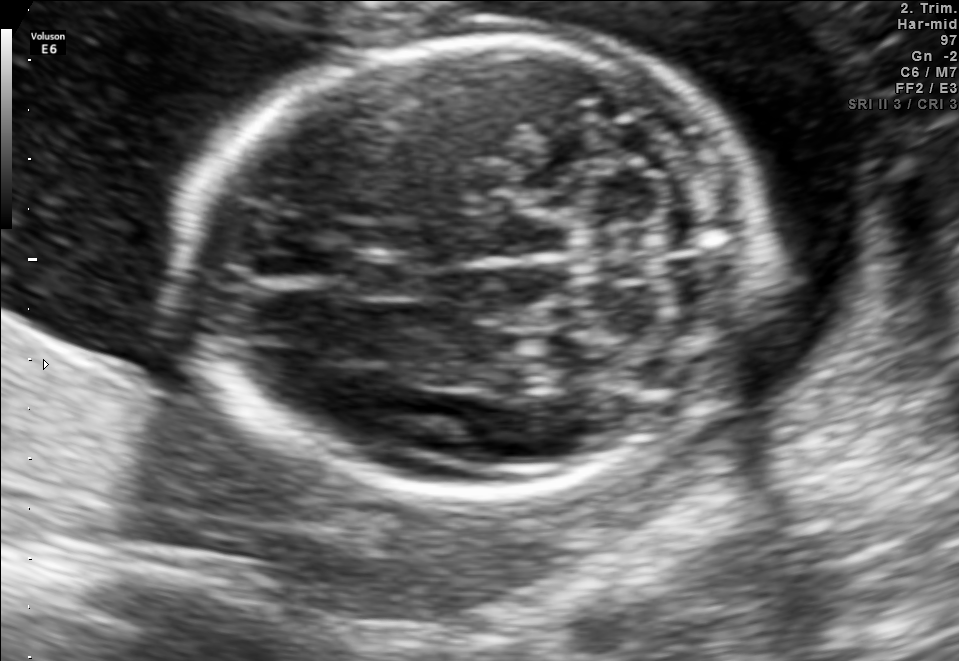
Fetal brain, trans-cerebellum plane. Locate the fetal head.

Head: [180,40,765,497]